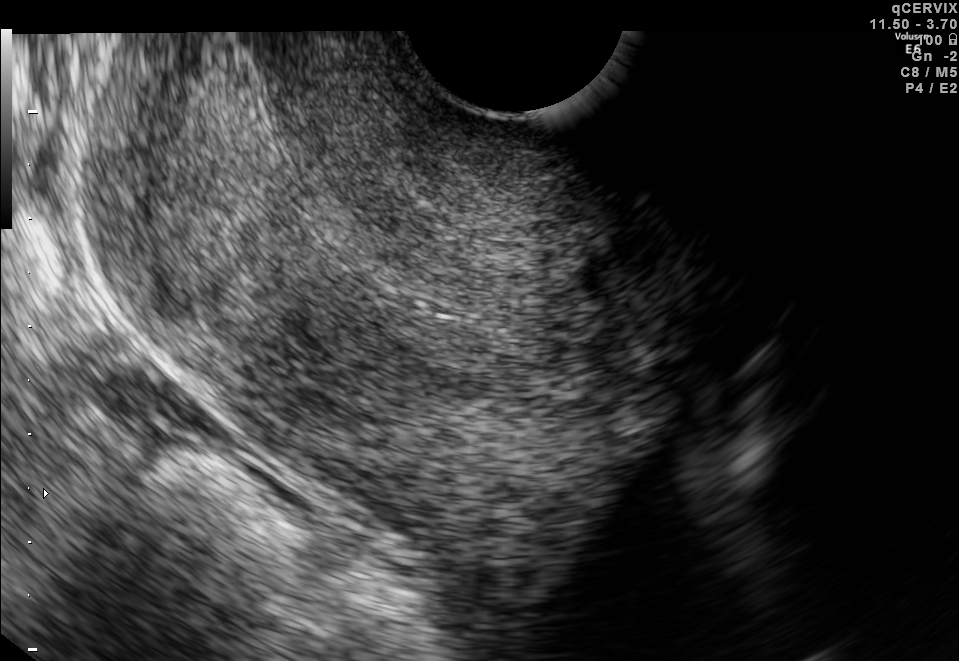
Which standard ultrasound plane is shown: fetal abdomen, fetal brain, fetal femur, fetal thorax, maternal cervix, or other? If it's fetal brain and one of the three standard brain planes (trans-thalamic, trans-cerebellum, trans-ventricular), name which.

Maternal cervix